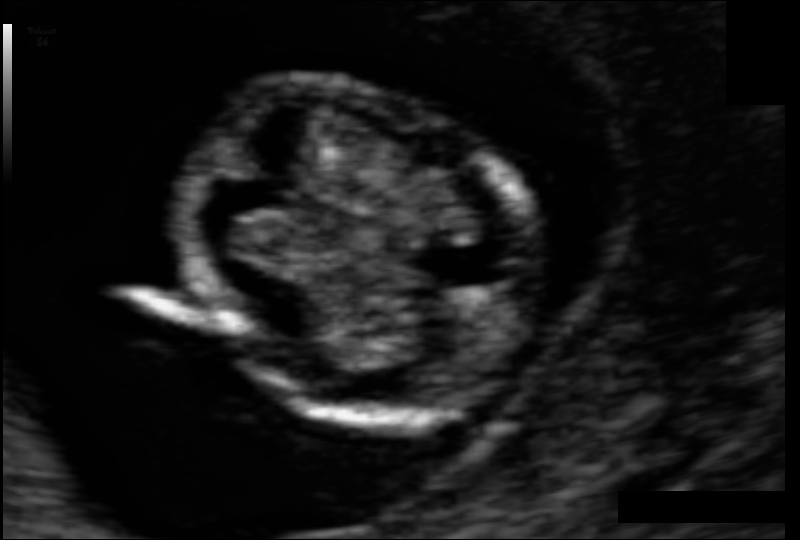
In this fetal head ultrasound, give the bounding box of the fetal head. Image width: 47.3 mm.

[174,83,541,419]